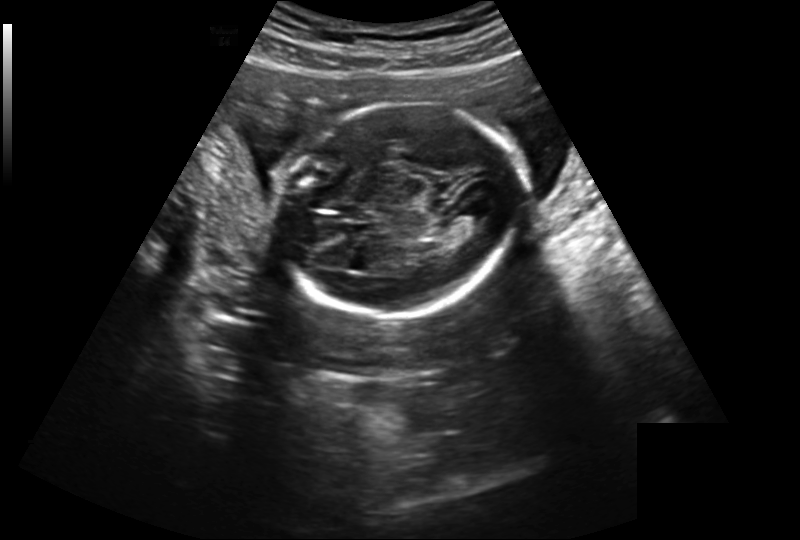
Fetal head ultrasound. Image width: 191.4 mm. Where is the fetal head?

Head bounding box: [280,100,521,319]